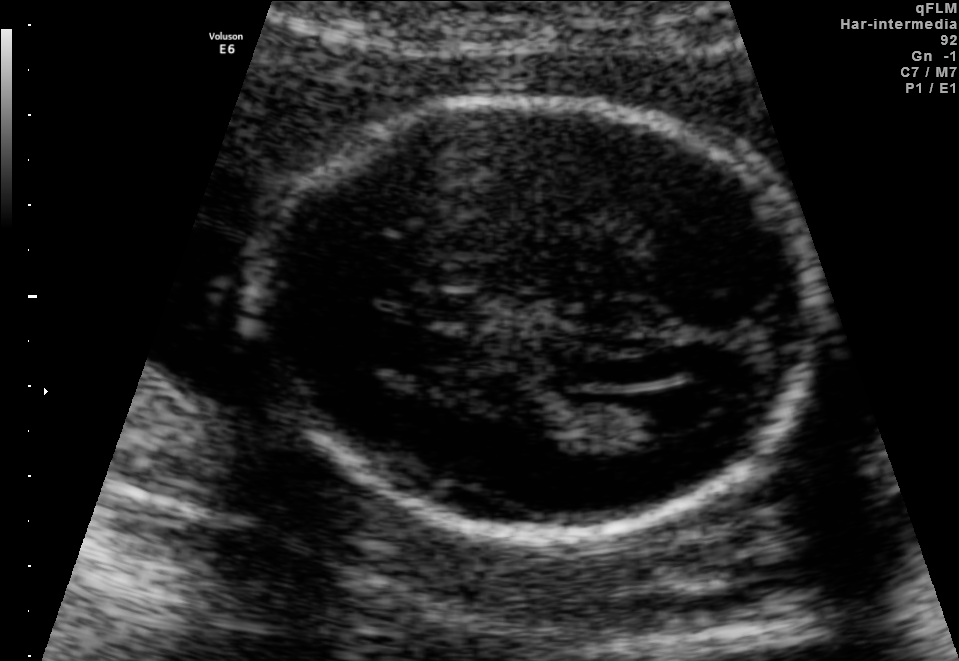
Fetal brain, trans-ventricular plane. Locate the lateral ventricle.

Lateral ventricle: [616,384,711,450]